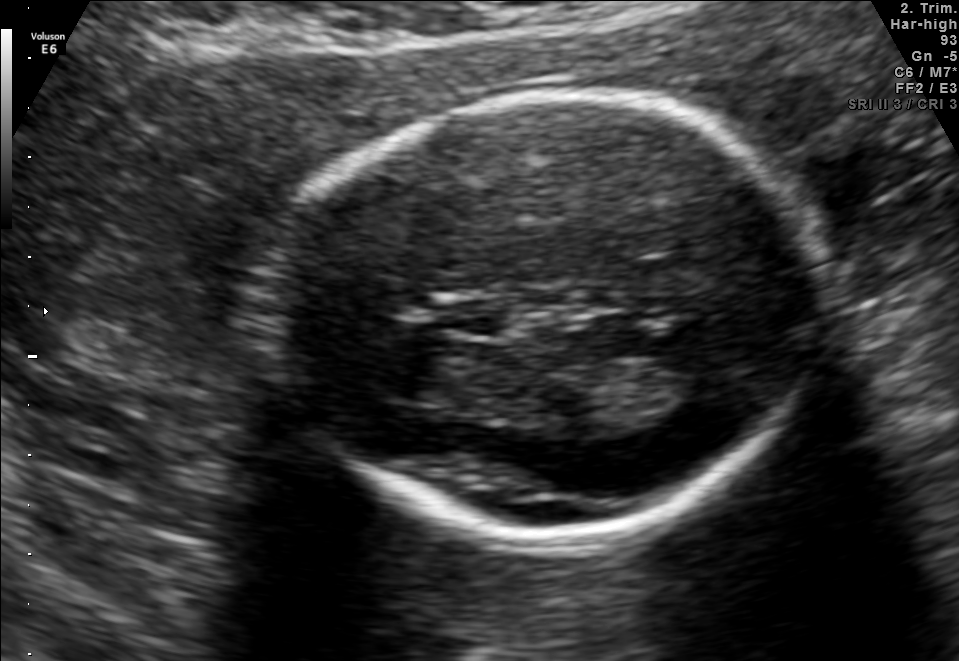
In this fetal brain, trans-thalamic plane, give the bounding box of the fetal head.

[268,93,819,538]